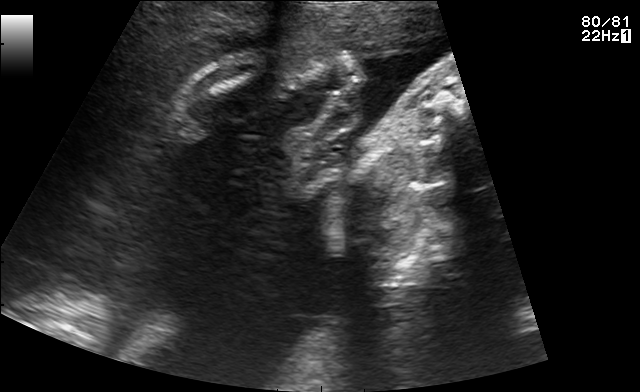
Classify this ultrasound image as one of these — fetal abdomen, fetal brain, fetal femur, fetal thorax, maternal cervix, or other. If it's fetal brain and one of the three standard brain planes (trans-thalamic, trans-cerebellum, trans-ventricular), name which.

Other